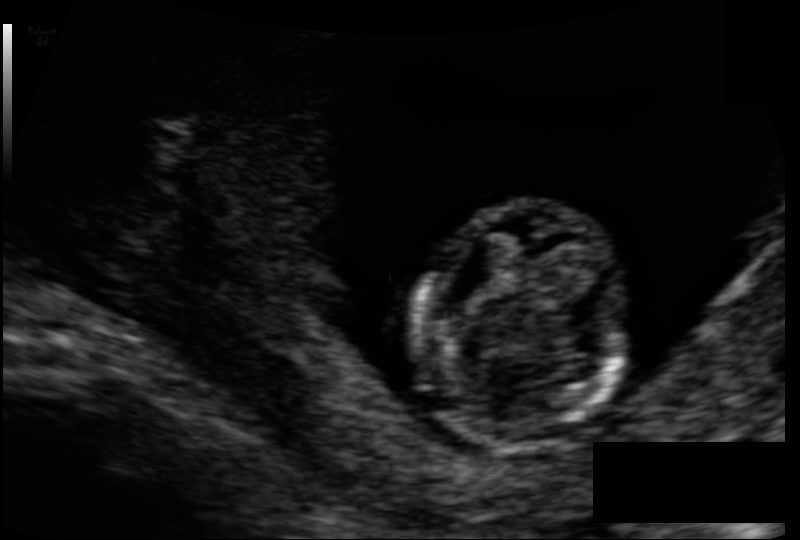
Estimate the fetal head circumference from this 2D ultrasound.

Head circumference: 72.5 mm (image width 76.4 mm).